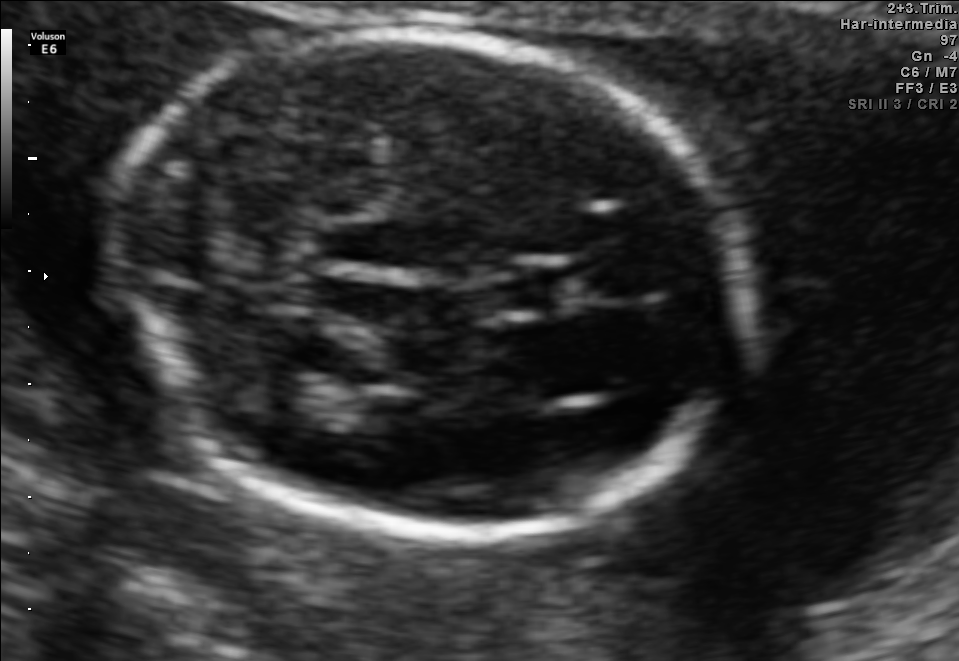
Classify this ultrasound image as one of these — fetal abdomen, fetal brain, fetal femur, fetal thorax, maternal cervix, or other. If it's fetal brain and one of the three standard brain planes (trans-thalamic, trans-cerebellum, trans-ventricular), name which.

Fetal brain (trans-thalamic plane)